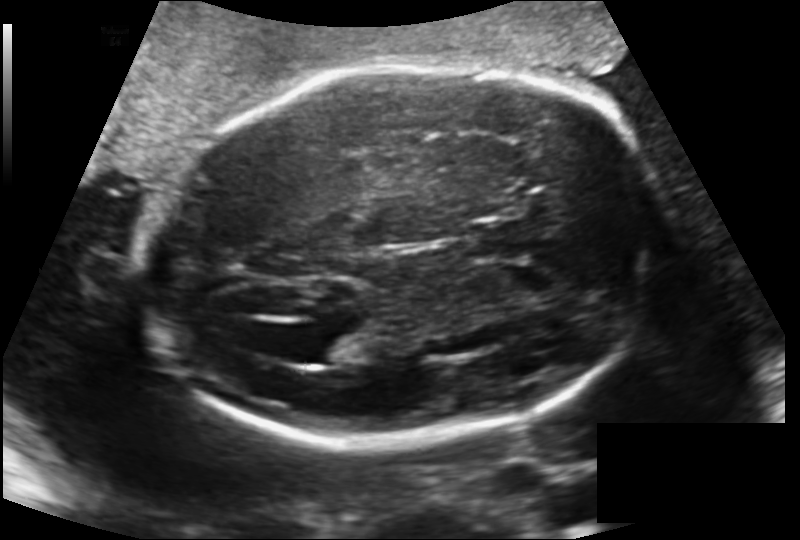
Measure the fetal head circumference shown in this ultrasound image. Image width: 136.0 mm.

Head circumference: 246.6 mm.